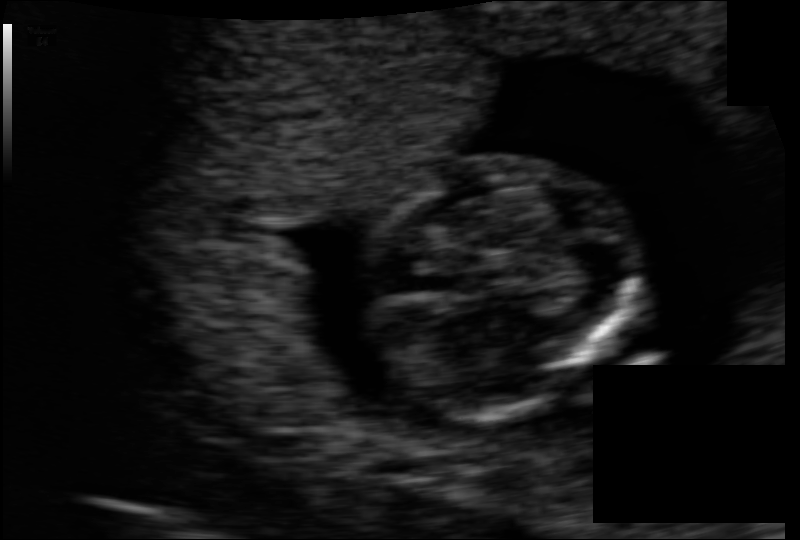
Measure the fetal head circumference shown in this ultrasound image. Image width: 66.6 mm.

Head circumference: 71.9 mm.